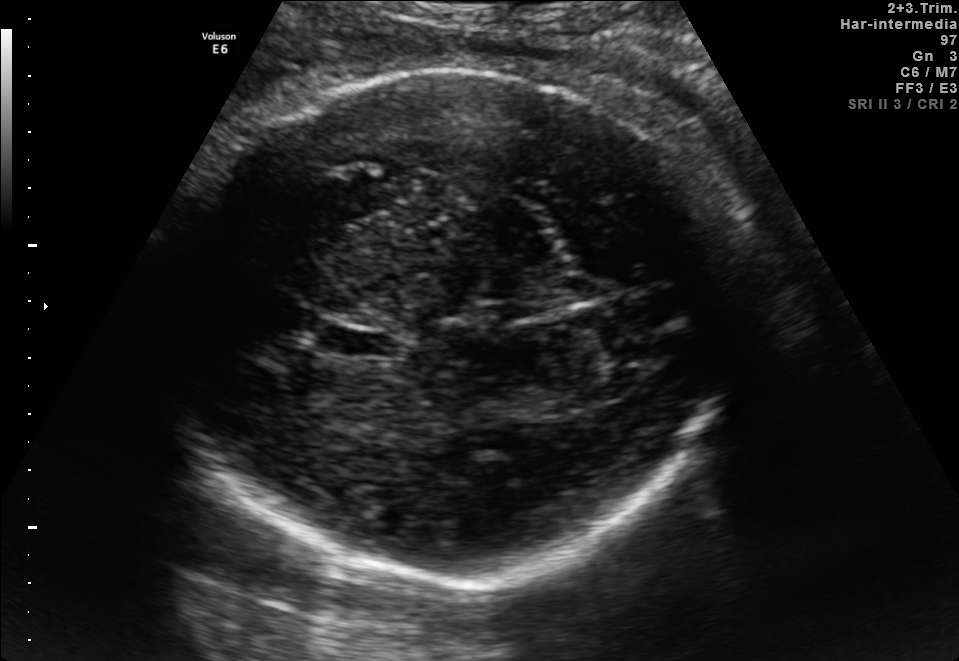
Fetal brain, trans-thalamic plane. Where is the fetal head?

Head bounding box: [163,66,738,581]